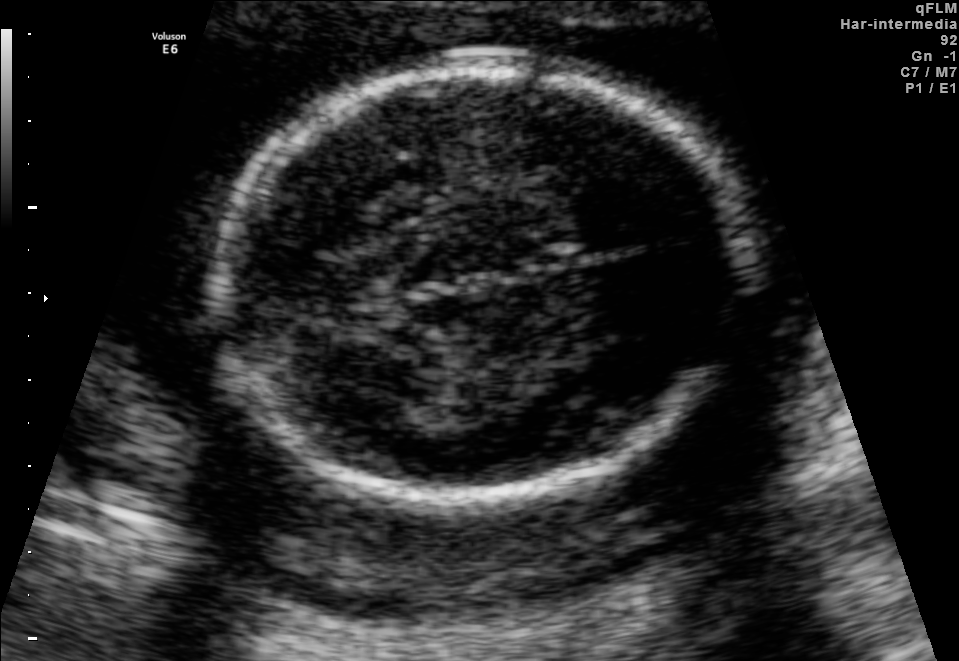
Fetal brain, trans-thalamic plane. Locate the fetal head.

Head: [216,71,751,494]